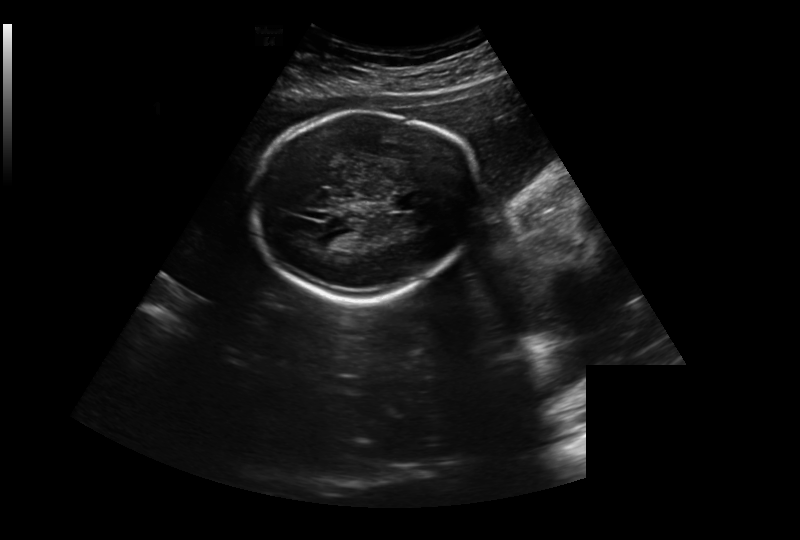
Estimate the fetal head circumference from this 2D ultrasound.

Head circumference: 220.8 mm (image width 260.8 mm).